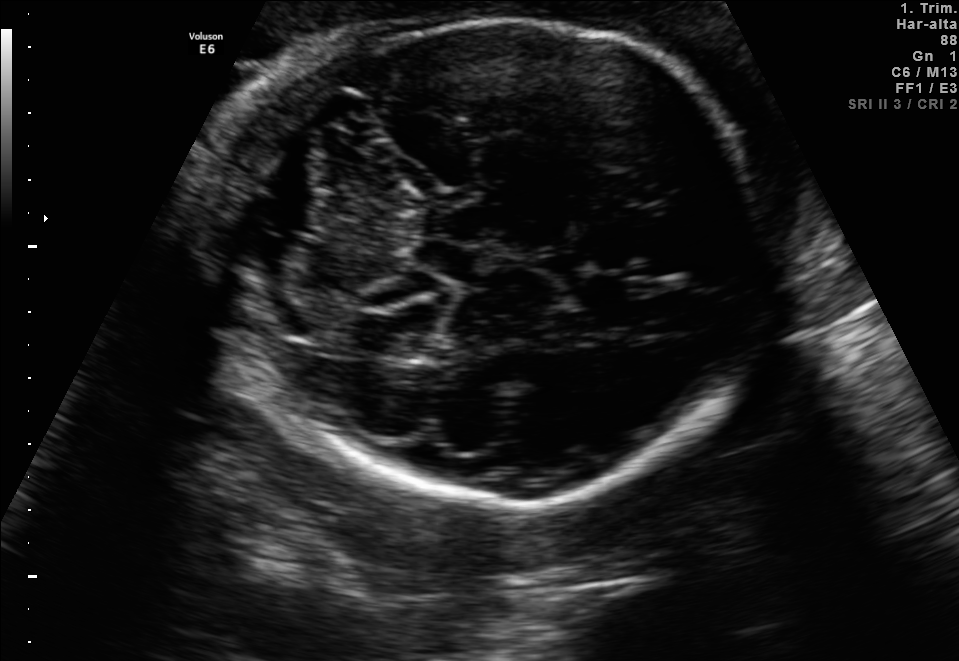
Fetal brain, trans-cerebellum plane. Give [x1,y1,x2,y2] bounding boxes for each visible structure among: fetal head, CSP, LV.

Head: [214,18,769,507]